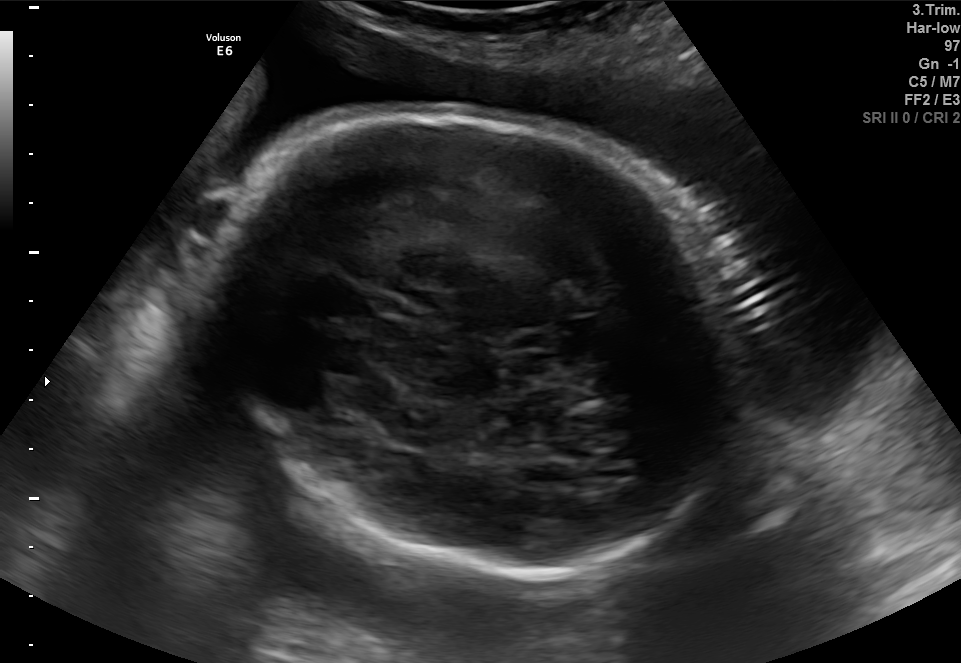
In this fetal brain, trans-thalamic plane, give bounding boxes for the head outline, cavum septum pellucidum (CSP), and lateral ventricle (LV), where visible.

Head: [190,107,763,578]